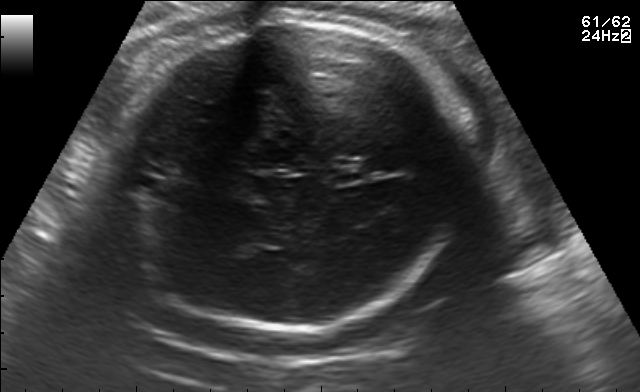
Fetal brain, trans-thalamic plane. Locate the fetal head.

Head: [101,21,468,330]